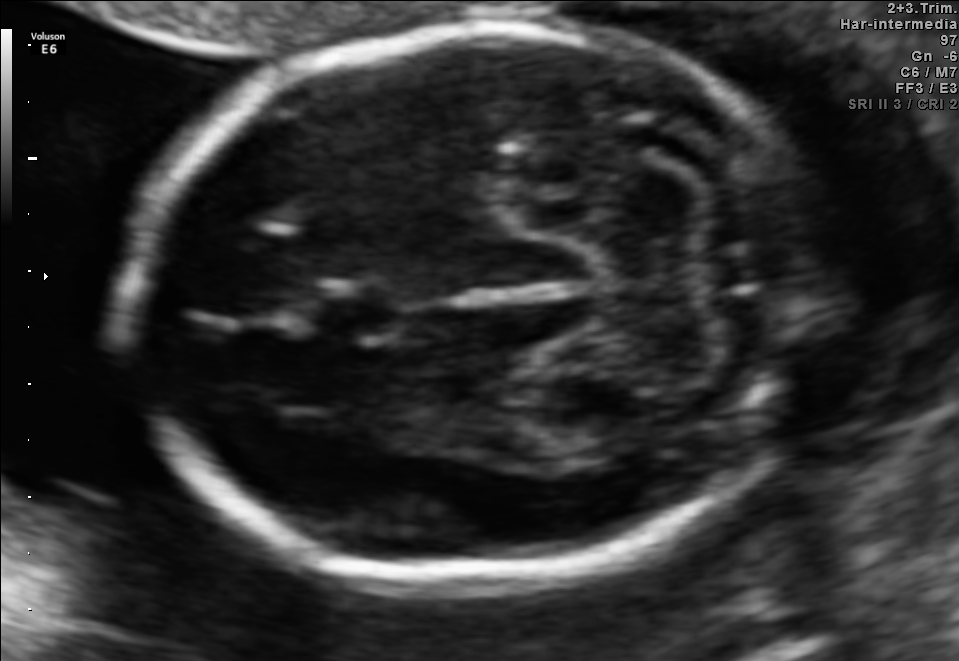
Fetal brain, trans-cerebellum plane. Locate the cavum septum pellucidum.

CSP: [308,281,404,347]